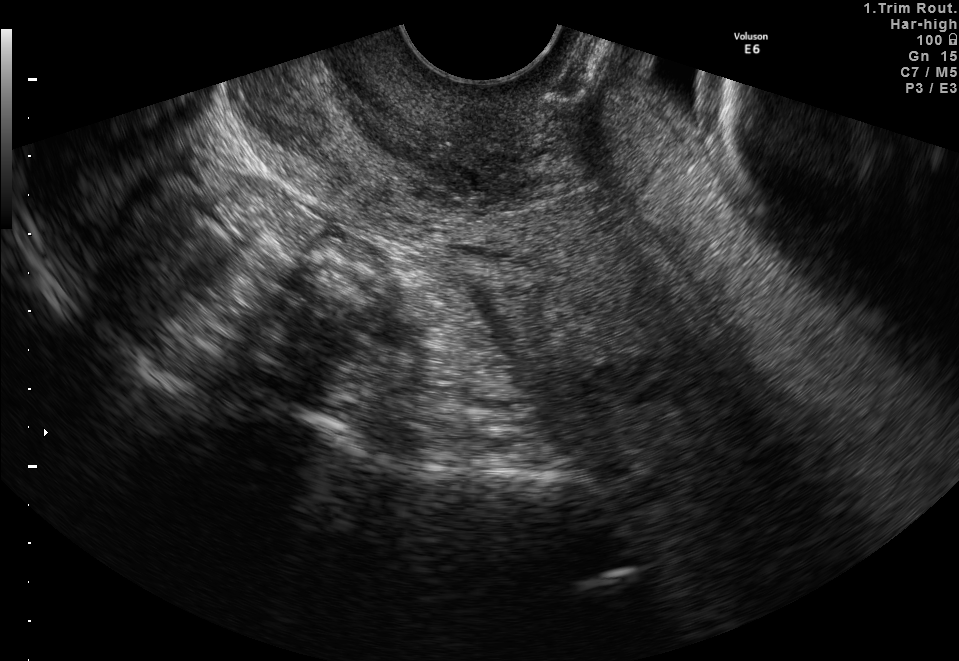
Classify this ultrasound image as one of these — fetal abdomen, fetal brain, fetal femur, fetal thorax, maternal cervix, or other. If it's fetal brain and one of the three standard brain planes (trans-thalamic, trans-cerebellum, trans-ventricular), name which.

Maternal cervix